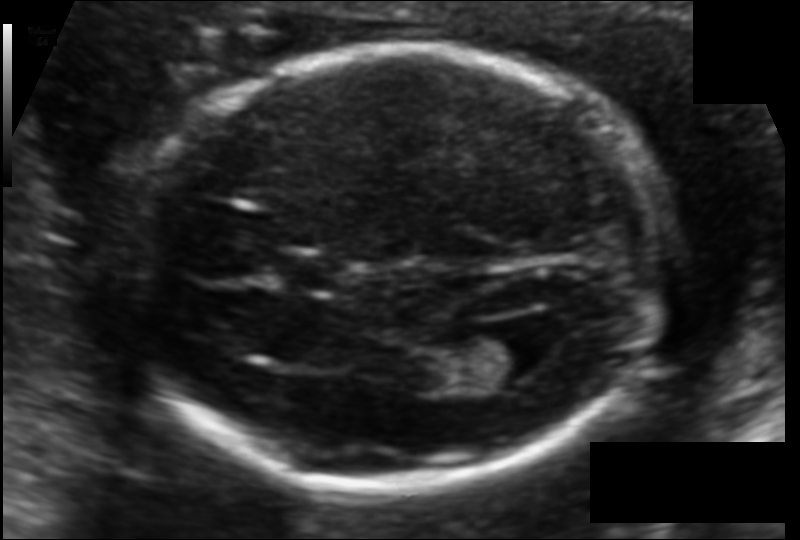
Fetal head ultrasound. Image width: 86.5 mm. Locate the fetal head and, if visible, the cavum septum pellucidum (CSP) and lateral ventricle (LV). Give bounding boxes as [x1,y1,x2,y2].

Head: [134,50,667,490]
CSP: [276,253,341,292]
Lateral ventricle: [467,320,558,395]